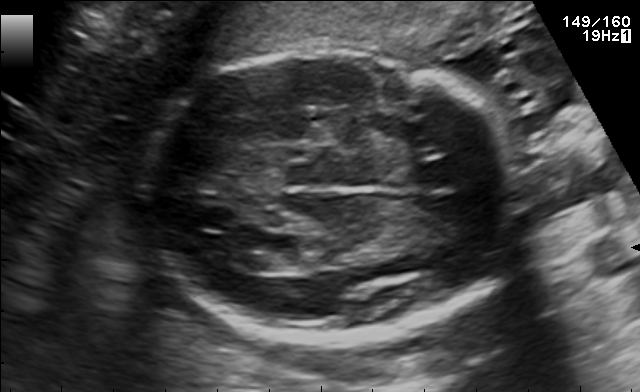
Fetal brain, trans-ventricular plane. Give [x1,y1,x2,y2] bounding boxes for each visible structure among: fetal head, CSP, LV.

Head: [128,42,537,350]